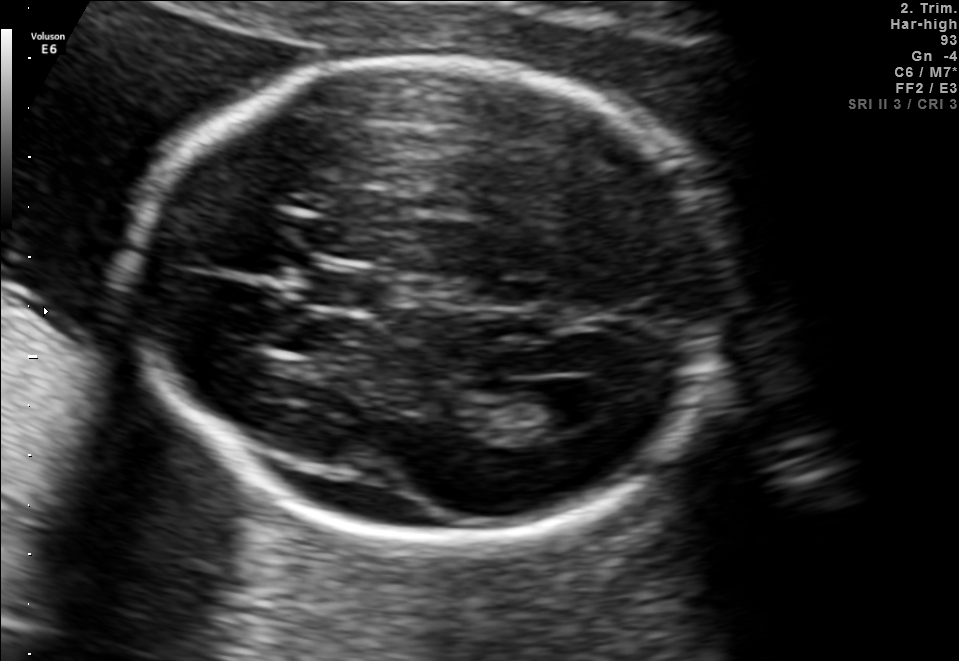
Fetal brain, trans-ventricular plane. Where is the cavum septum pellucidum?

CSP bounding box: [299,267,377,311]